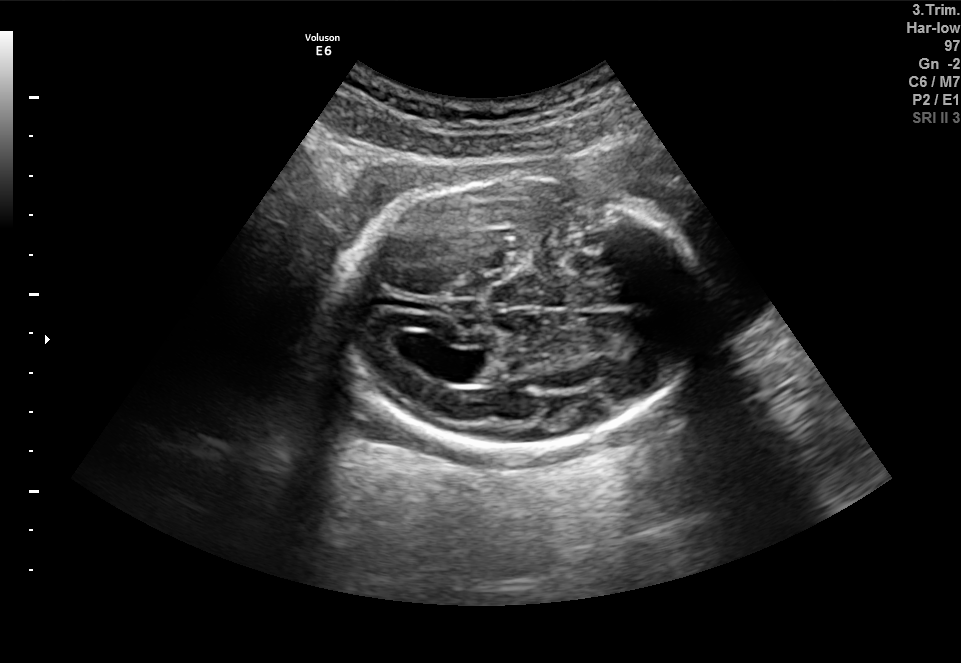
Identify the standard plane in this ultrasound image: fetal abdomen, fetal brain, fetal femur, fetal thorax, maternal cervix, or other. If it's fetal brain and one of the three standard brain planes (trans-thalamic, trans-cerebellum, trans-ventricular), name which.

Fetal brain (trans-ventricular plane)